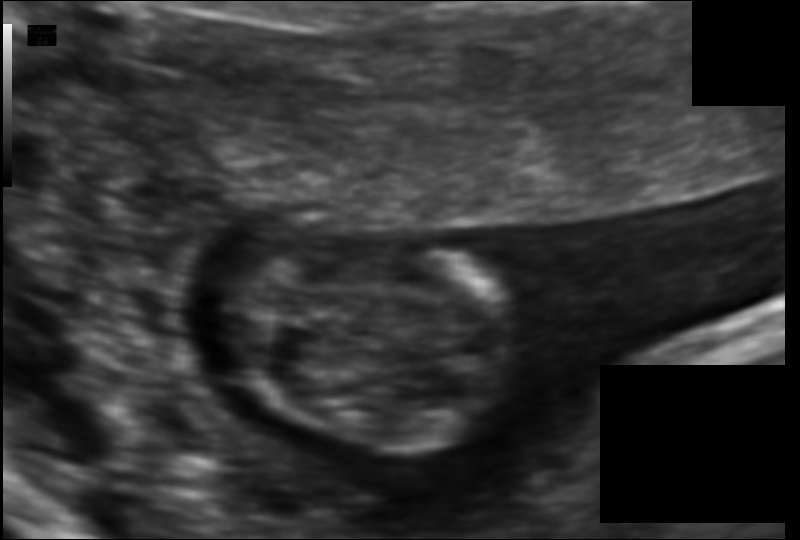
Estimate the fetal head circumference from this 2D ultrasound.

Head circumference: 62.1 mm (image width 62.1 mm).